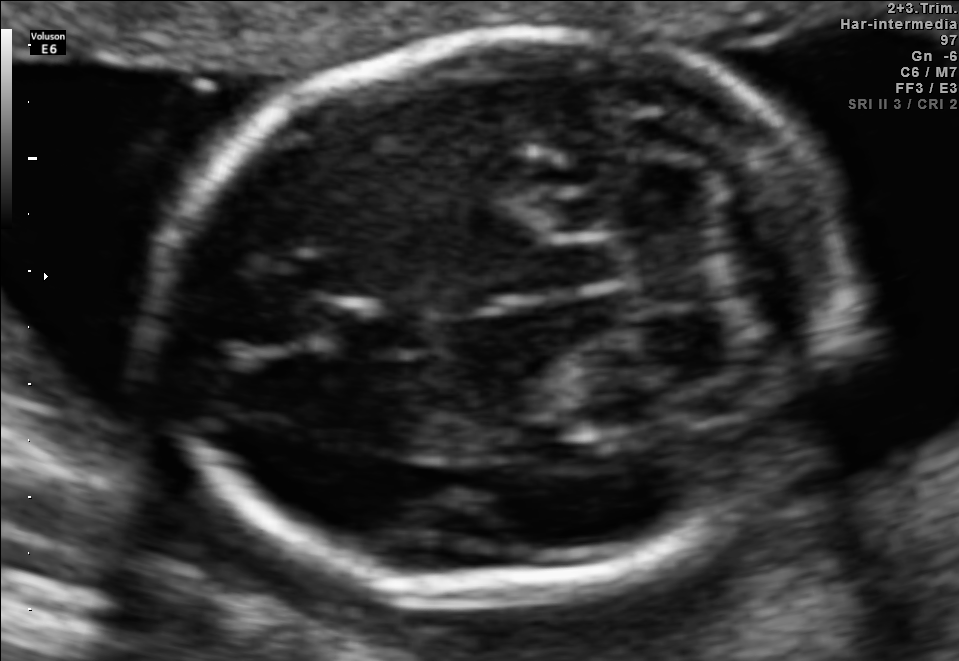
Fetal brain, trans-cerebellum plane. Locate the fetal head and, if visible, the cavum septum pellucidum (CSP) and lateral ventricle (LV). Give bounding boxes as [x1,y1,x2,y2].

Head: [161,28,846,597]
CSP: [325,306,430,356]